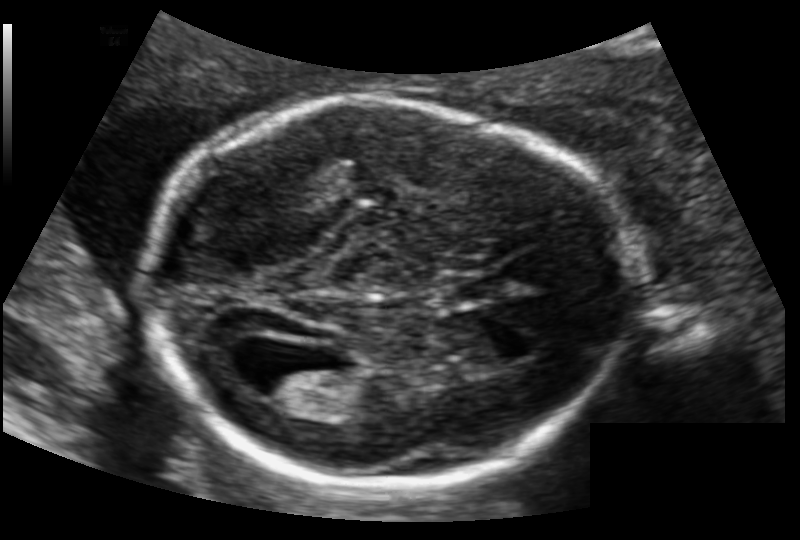
In this fetal head ultrasound, give the bounding box of the fetal head. Image width: 100.7 mm.

[143,98,621,489]